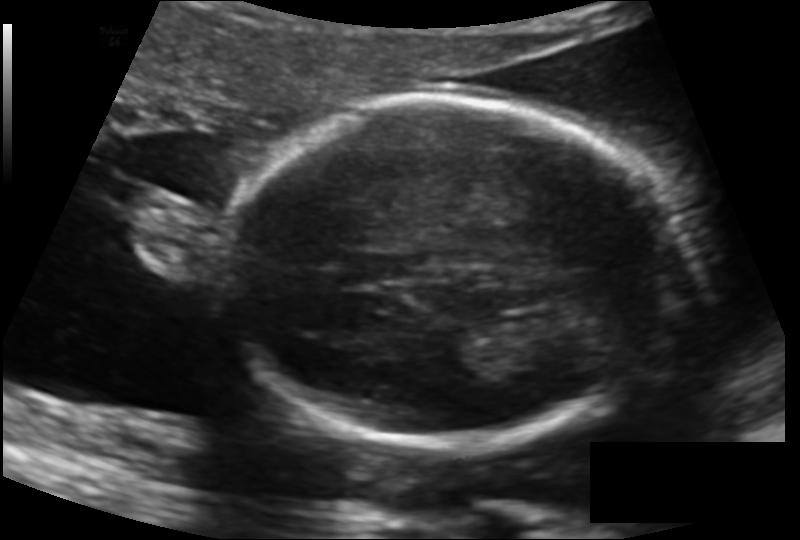
Fetal head ultrasound. Image width: 111.0 mm. Locate the fetal head and, if visible, the cavum septum pellucidum (CSP) and lateral ventricle (LV). Give bounding boxes as [x1,y1,x2,y2].

Head: [228,95,679,449]